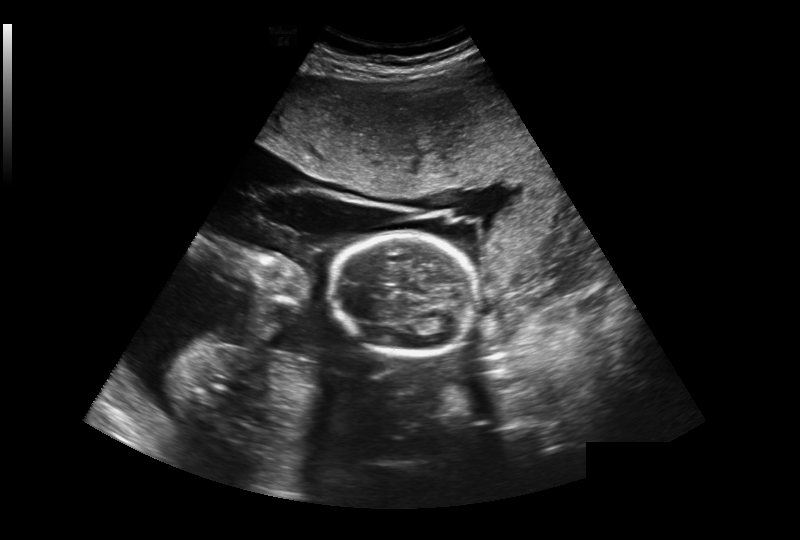
Fetal head ultrasound. Image width: 314.6 mm. Locate the fetal head and, if visible, the cavum septum pellucidum (CSP) and lateral ventricle (LV). Give bounding boxes as [x1,y1,x2,y2].

Head: [331,234,477,355]
CSP: [370,282,397,298]
Lateral ventricle: [434,318,456,331]